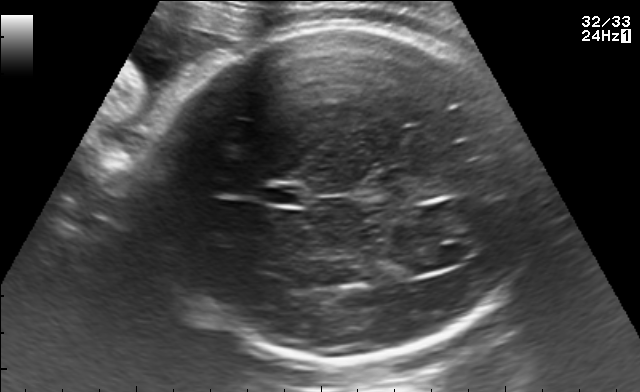
In this fetal brain, trans-ventricular plane, give the bounding box of the fetal head.

[143,21,537,370]